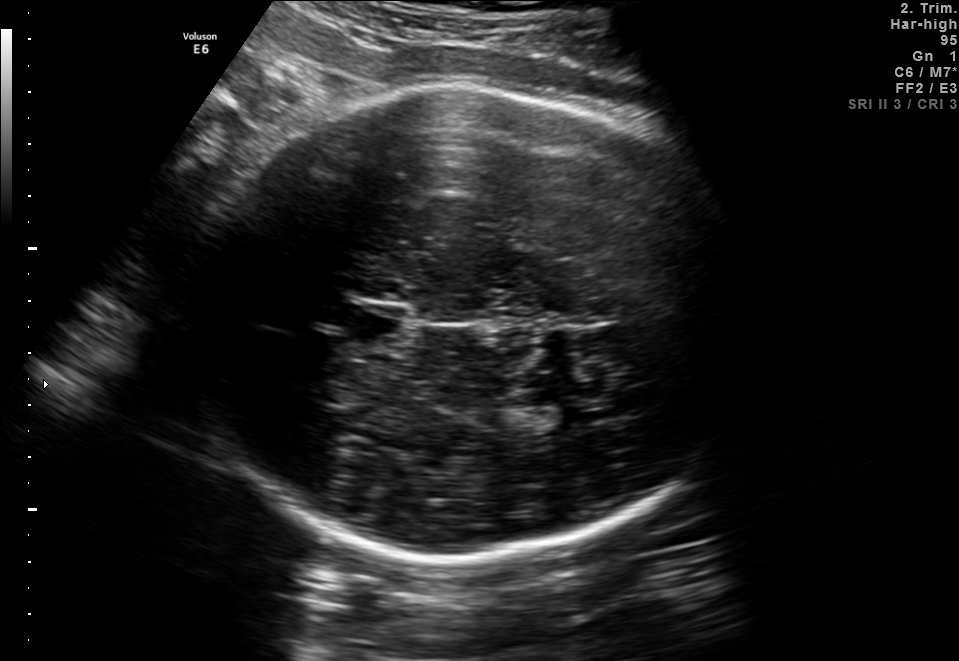
Fetal brain, trans-thalamic plane. Locate the fetal head and, if visible, the cavum septum pellucidum (CSP) and lateral ventricle (LV). Give bounding boxes as [x1,y1,x2,y2].

Head: [196,85,747,560]
CSP: [333,301,408,351]